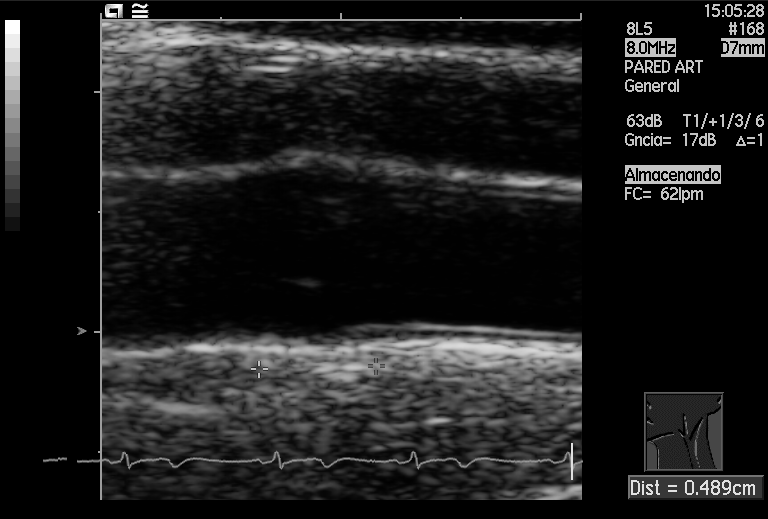
Identify the standard plane in this ultrasound image: fetal abdomen, fetal brain, fetal femur, fetal thorax, maternal cervix, or other. If it's fetal brain and one of the three standard brain planes (trans-thalamic, trans-cerebellum, trans-ventricular), name which.

Other